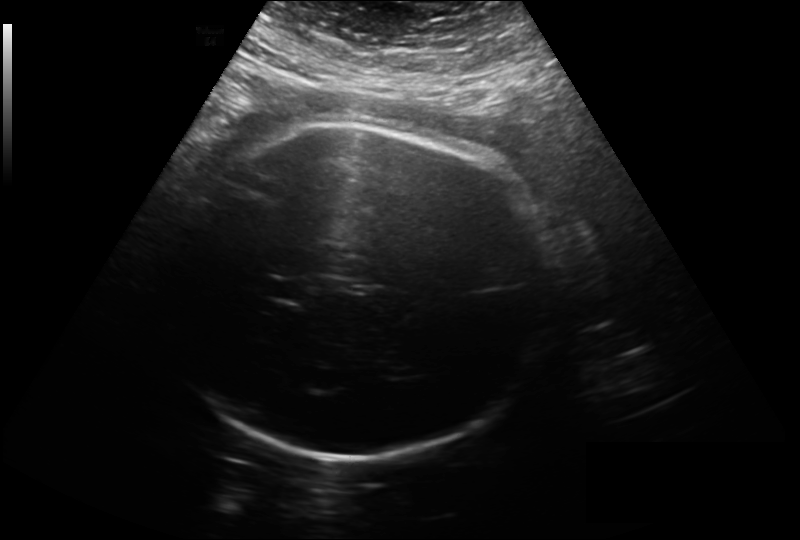
What is the fetal head circumference? Image width is 208.8 mm.

307.7 mm